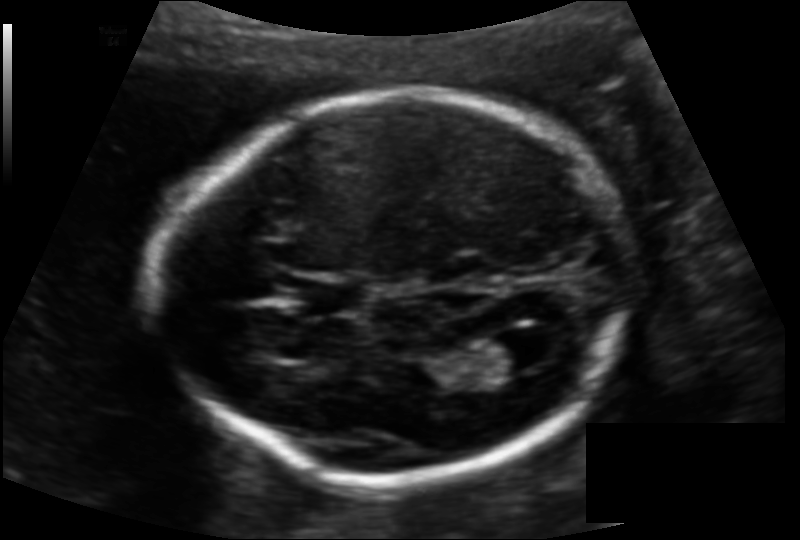
In this fetal head ultrasound, give the bounding box of the fetal head. Image width: 102.7 mm.

[163,95,631,480]